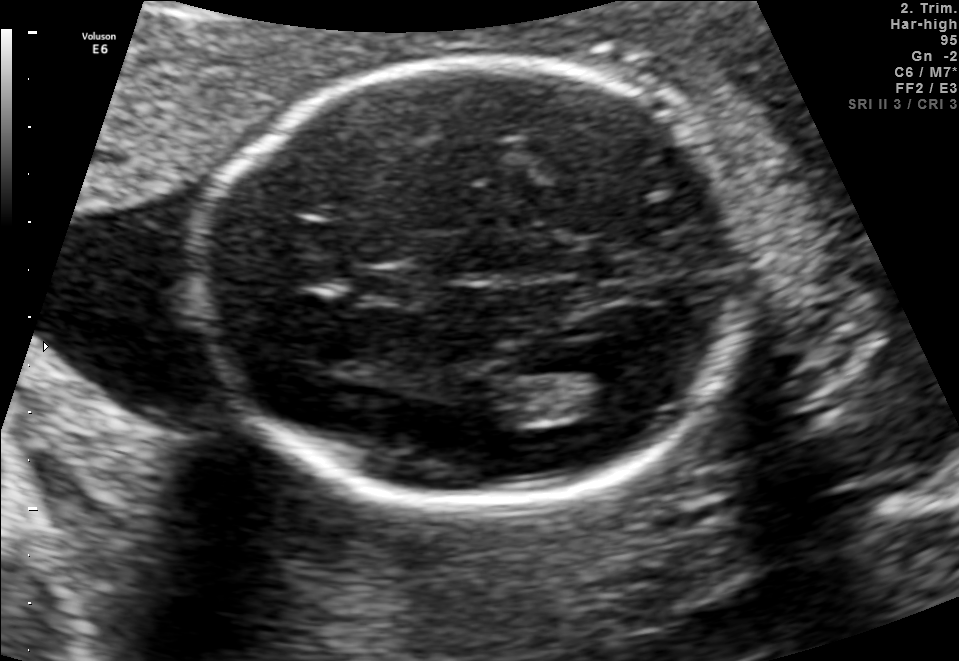
Fetal brain, trans-thalamic plane. Locate the fetal head and, if visible, the cavum septum pellucidum (CSP) and lateral ventricle (LV). Give bounding boxes as [x1,y1,x2,y2].

Head: [201,59,746,502]
CSP: [351,268,420,303]
Lateral ventricle: [554,360,655,422]